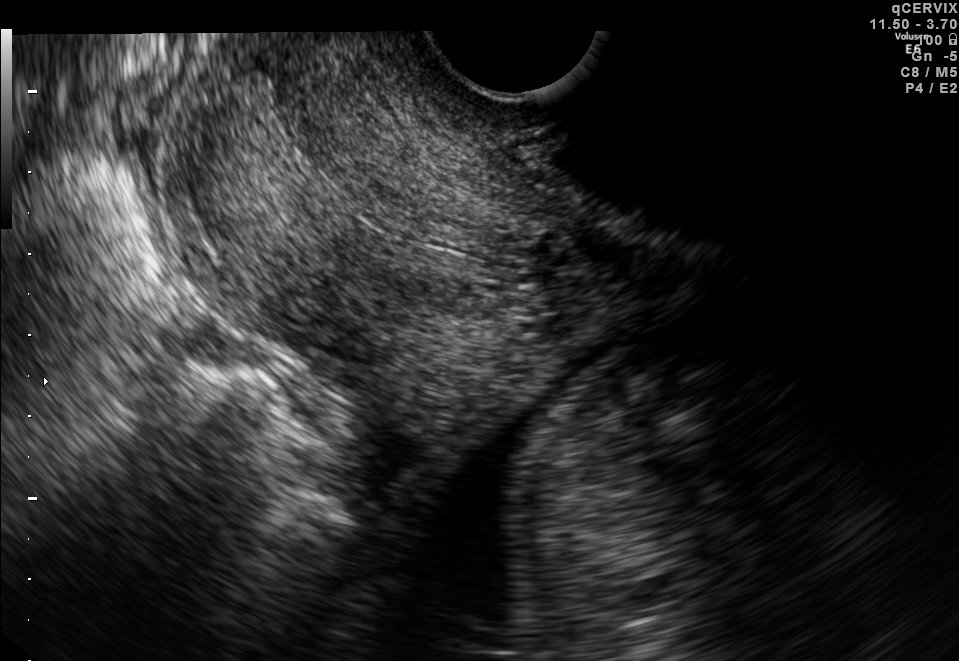
Classify this ultrasound image as one of these — fetal abdomen, fetal brain, fetal femur, fetal thorax, maternal cervix, or other. If it's fetal brain and one of the three standard brain planes (trans-thalamic, trans-cerebellum, trans-ventricular), name which.

Maternal cervix